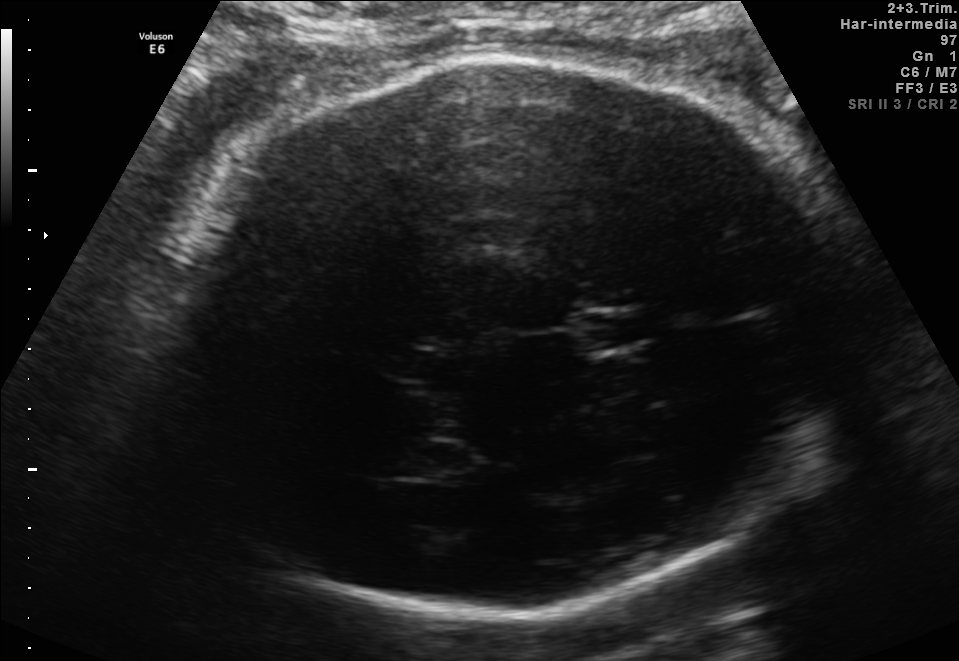
Fetal brain, trans-thalamic plane. Where is the fetal head?

Head bounding box: [154,55,851,612]